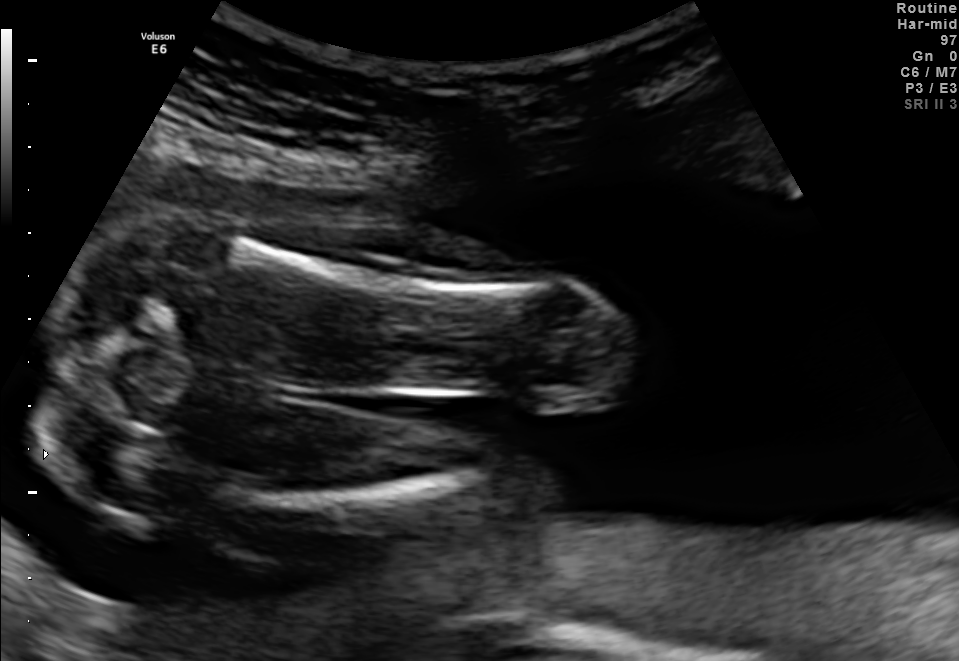
Which standard ultrasound plane is shown: fetal abdomen, fetal brain, fetal femur, fetal thorax, maternal cervix, or other? If it's fetal brain and one of the three standard brain planes (trans-thalamic, trans-cerebellum, trans-ventricular), name which.

Fetal femur